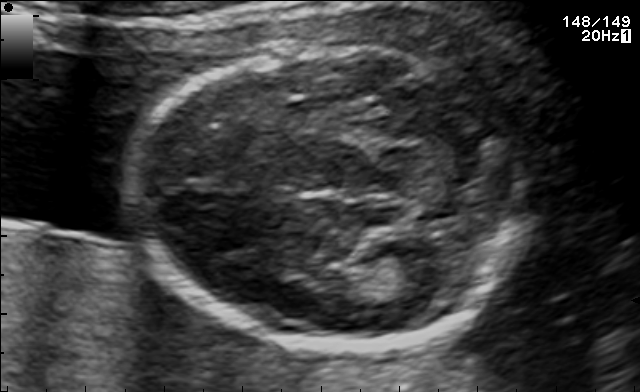
In this fetal brain, trans-thalamic plane, give the bounding box of the fetal head.

[133,47,521,347]